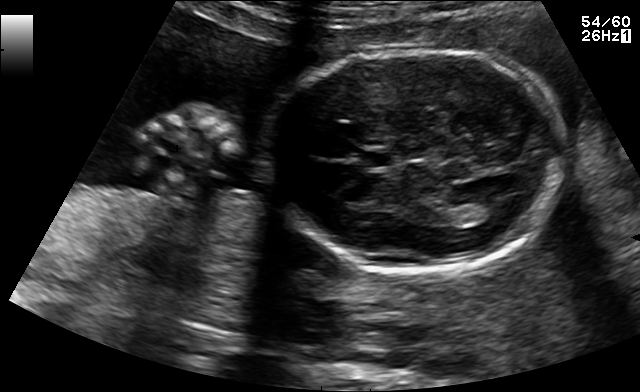
Fetal brain, trans-thalamic plane. Where is the lateral ventricle?

Lateral ventricle bounding box: [470,195,515,225]